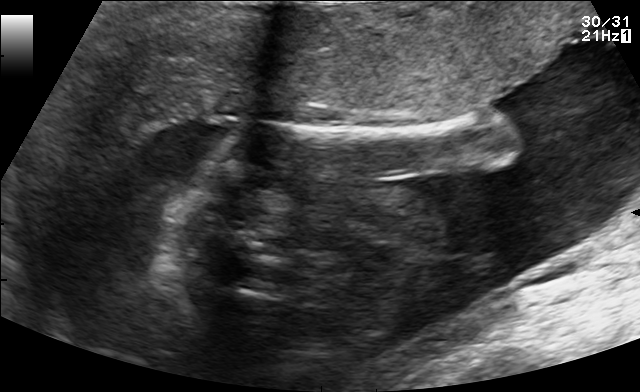
Which standard ultrasound plane is shown: fetal abdomen, fetal brain, fetal femur, fetal thorax, maternal cervix, or other? If it's fetal brain and one of the three standard brain planes (trans-thalamic, trans-cerebellum, trans-ventricular), name which.

Other